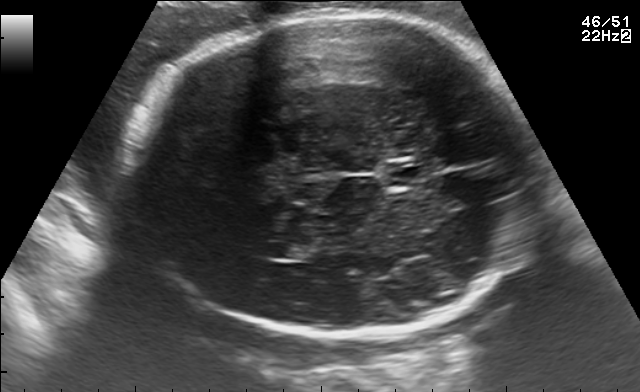
Fetal brain, trans-thalamic plane. Where is the cavum septum pellucidum?

CSP bounding box: [387,161,427,187]